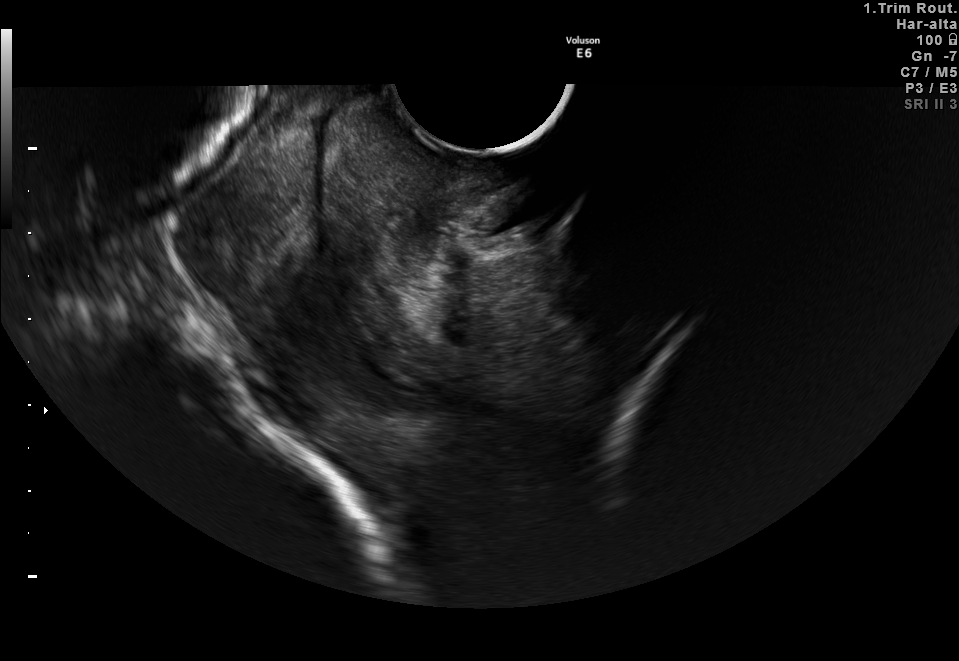
This is a 2D ultrasound frame. Does it show fetal abdomen, fetal brain, fetal femur, fetal thorax, maternal cervix, or other? If it's fetal brain and one of the three standard brain planes (trans-thalamic, trans-cerebellum, trans-ventricular), name which.

Maternal cervix